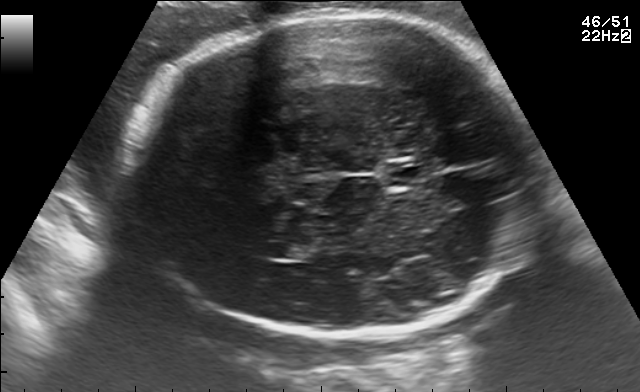
Fetal brain, trans-thalamic plane. Locate the lateral ventricle.

Lateral ventricle: [261,240,312,260]